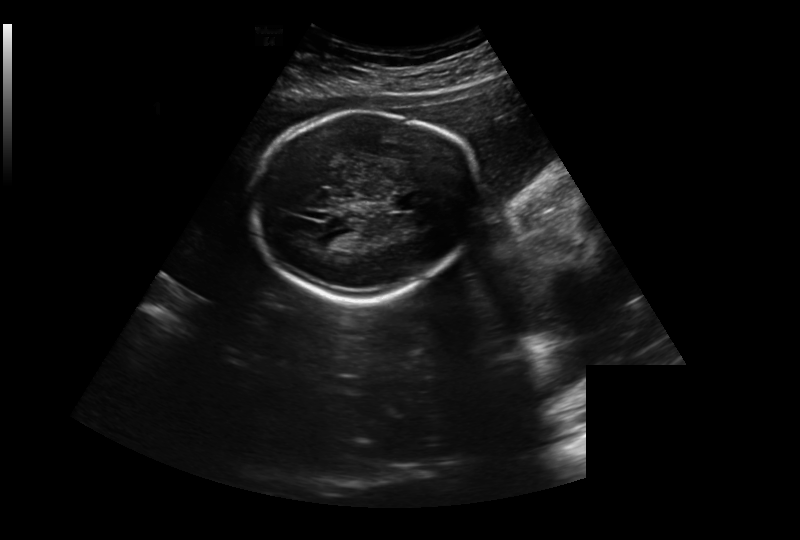
In this fetal head ultrasound, give the bounding box of the fetal head. Image width: 260.8 mm.

[253,110,479,301]